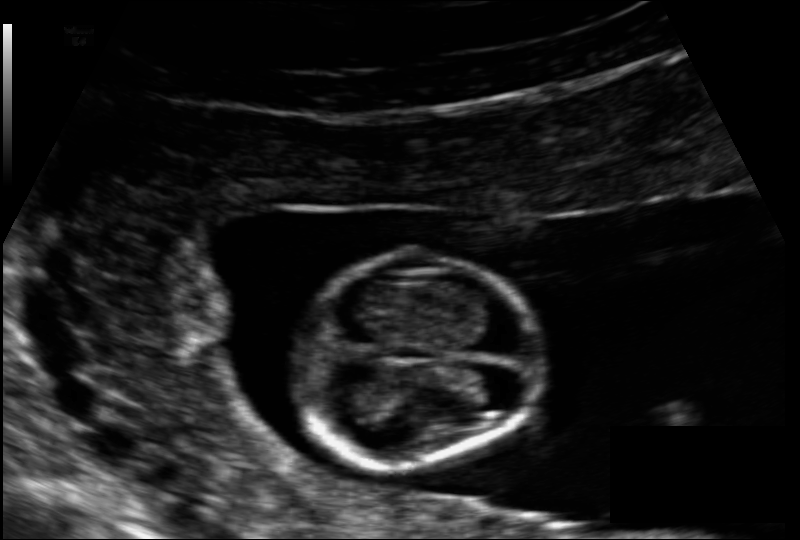
In this fetal head ultrasound, give the bounding box of the fetal head. Image width: 73.0 mm.

[284,251,544,471]